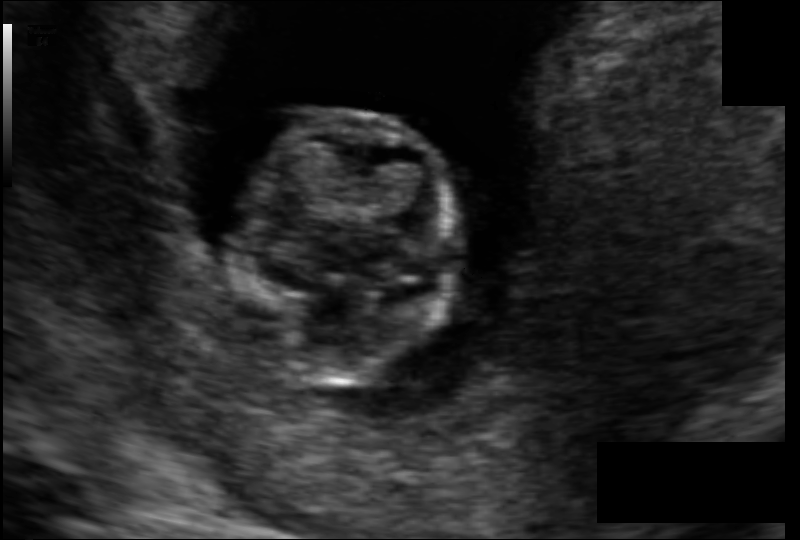
Fetal head ultrasound. Image width: 72.7 mm. Locate the fetal head.

Head: [237,110,458,387]